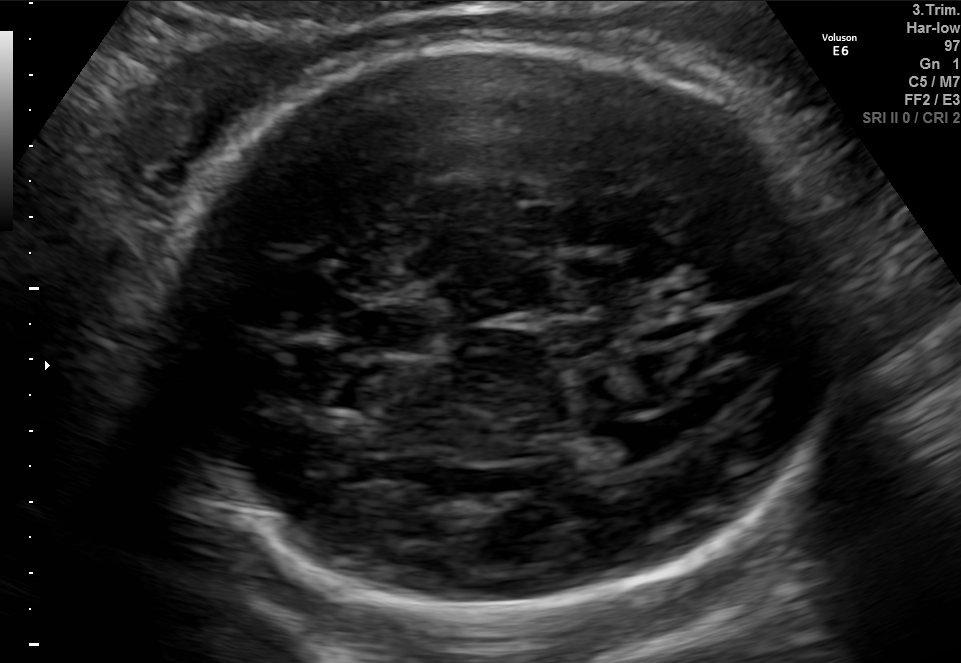
In this fetal brain, trans-ventricular plane, give the bounding box of the fetal head.

[144,38,867,617]